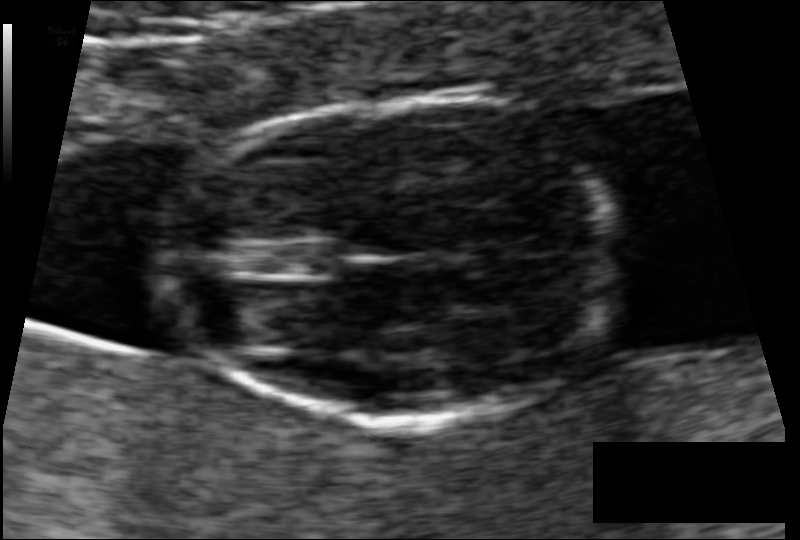
Fetal head ultrasound. Image width: 49.5 mm. Locate the fetal head.

Head: [171,99,616,422]